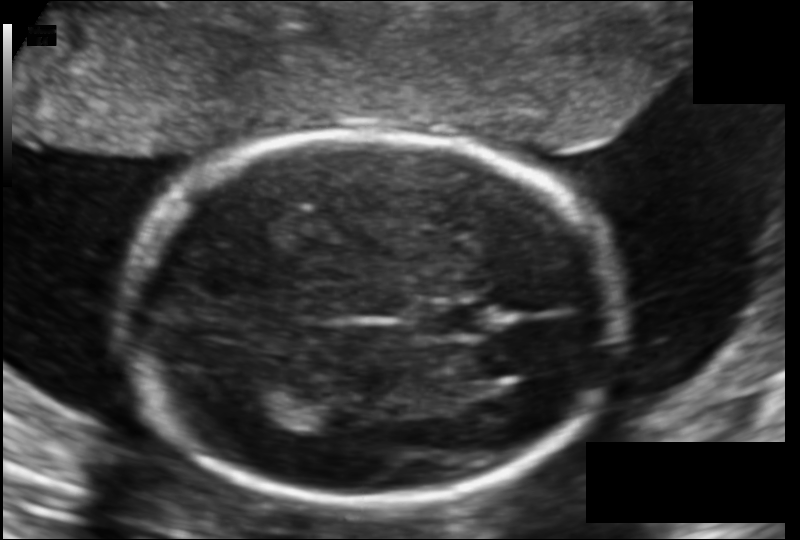
Fetal head ultrasound. Image width: 98.4 mm. Locate the cavum septum pellucidum.

CSP: [413,303,489,340]